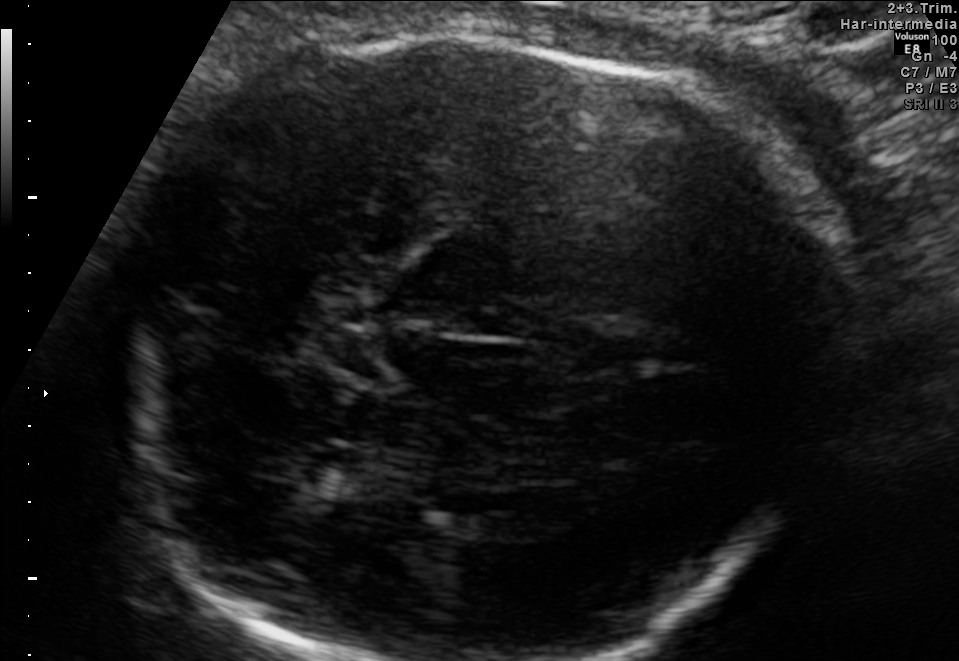
Fetal brain, trans-thalamic plane. Locate the lateral ventricle.

Lateral ventricle: [276,434,379,498]